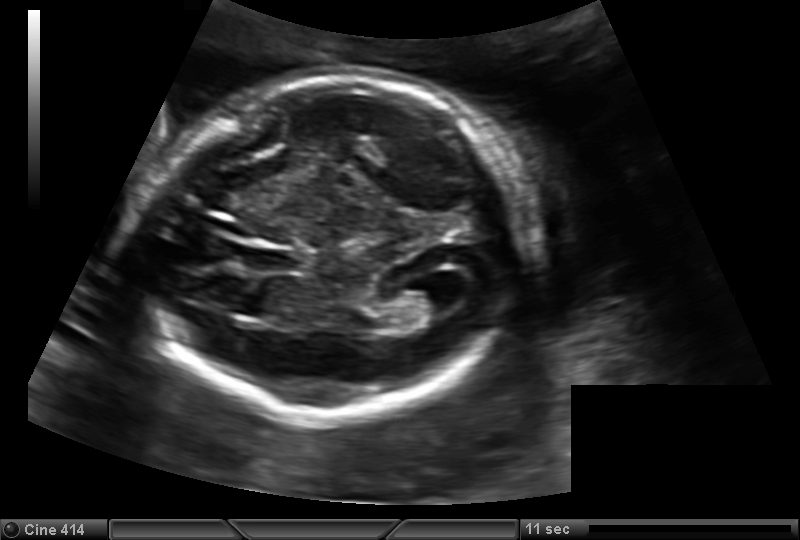
Fetal head ultrasound. Image width: 120.0 mm. Where is the lateral ventricle?

Lateral ventricle bounding box: [394,273,457,326]